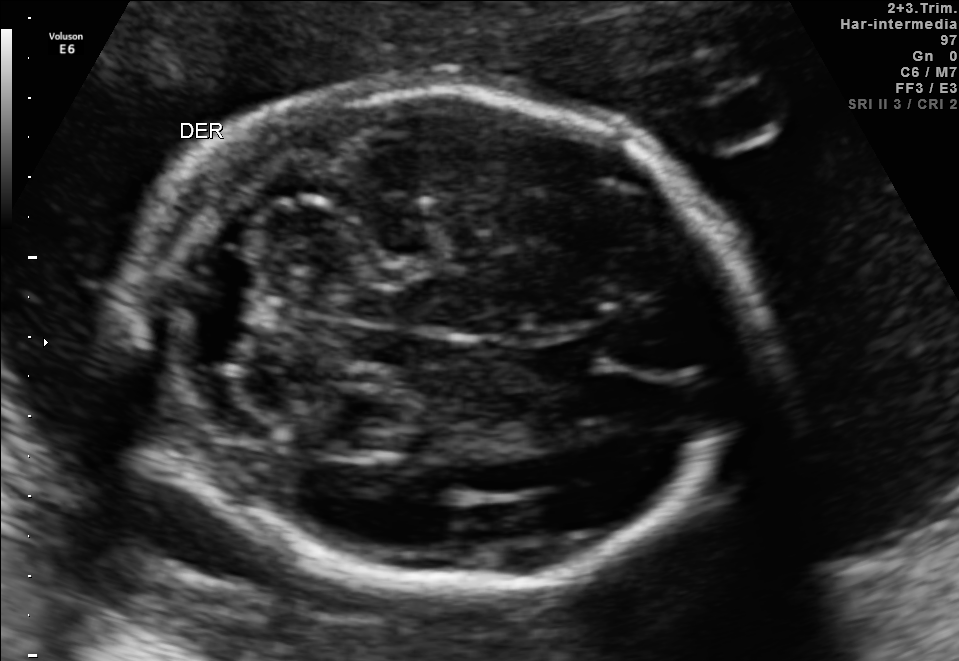
Fetal brain, trans-cerebellum plane. Locate the fetal head and, if visible, the cavum septum pellucidum (CSP) and lateral ventricle (LV). Give bounding boxes as [x1,y1,x2,y2].

Head: [128,91,757,586]
CSP: [517,327,616,391]